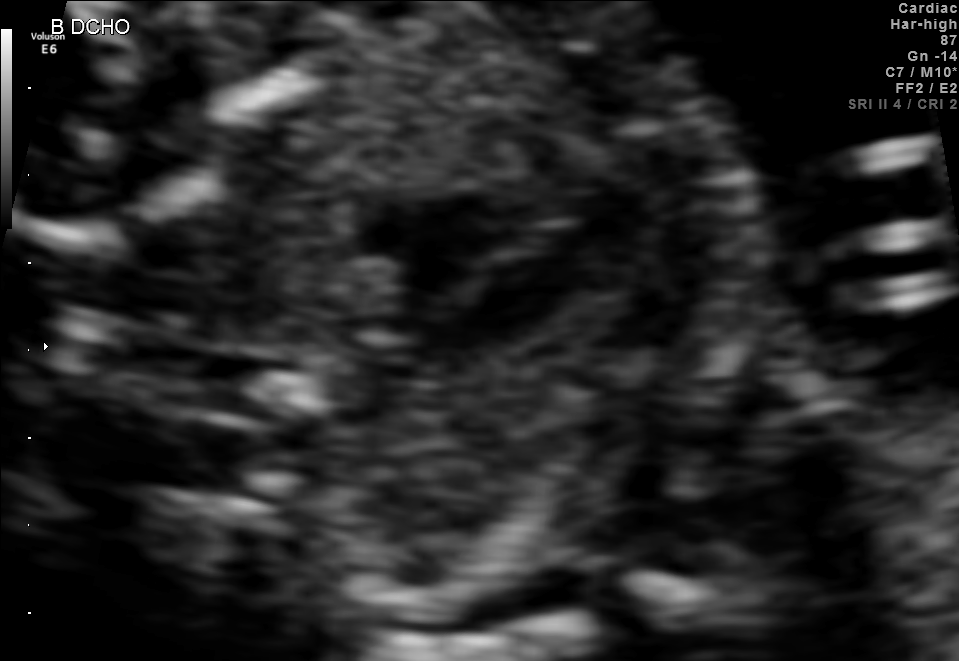
Identify the standard plane in this ultrasound image: fetal abdomen, fetal brain, fetal femur, fetal thorax, maternal cervix, or other. If it's fetal brain and one of the three standard brain planes (trans-thalamic, trans-cerebellum, trans-ventricular), name which.

Fetal thorax